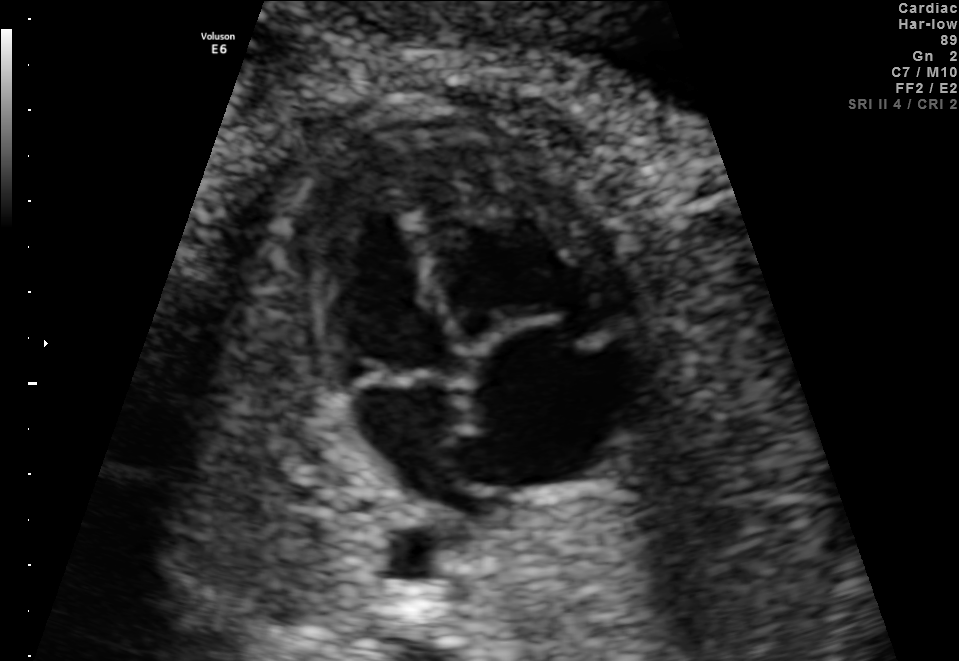
Classify this ultrasound image as one of these — fetal abdomen, fetal brain, fetal femur, fetal thorax, maternal cervix, or other. If it's fetal brain and one of the three standard brain planes (trans-thalamic, trans-cerebellum, trans-ventricular), name which.

Fetal thorax